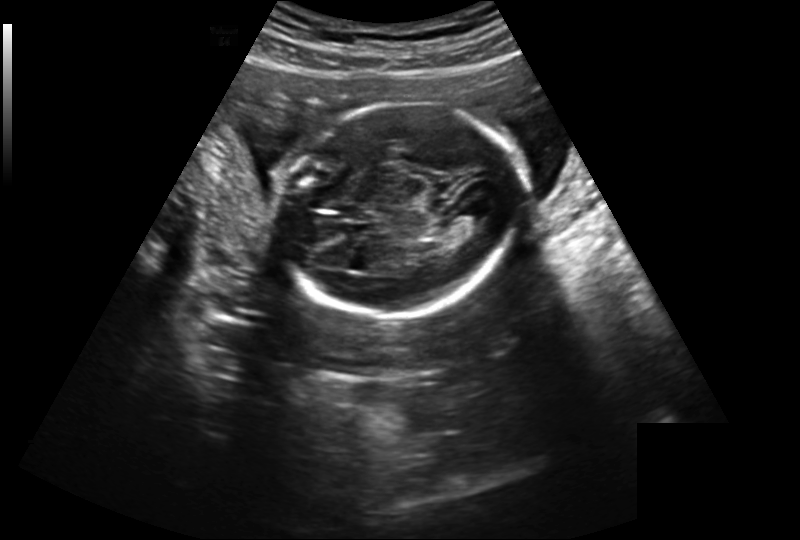
Fetal head ultrasound. Image width: 191.4 mm. Where is the cavum septum pellucidum?

CSP bounding box: [340,203,369,218]